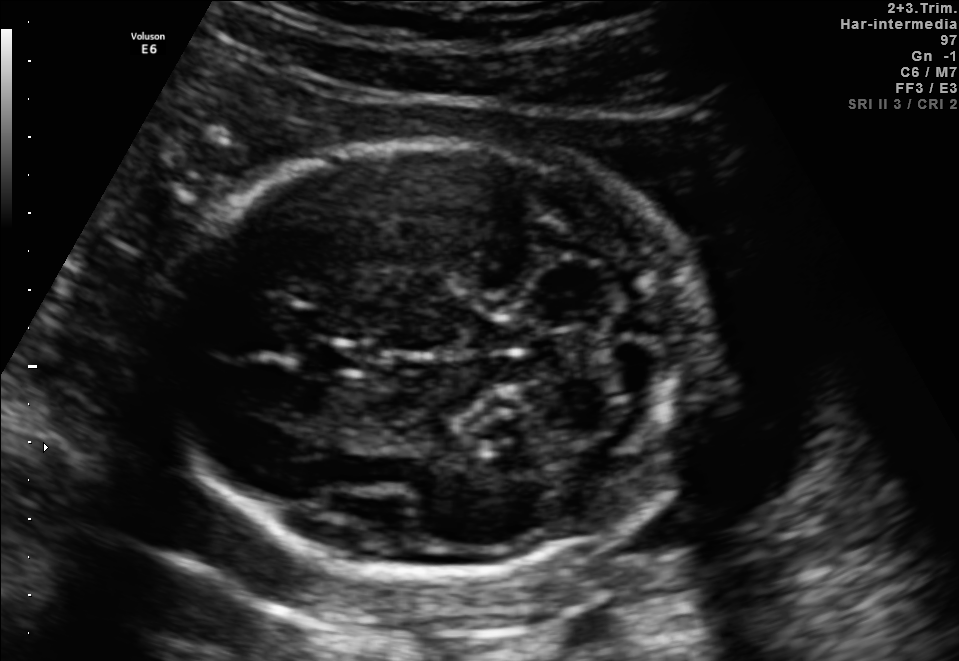
Fetal brain, trans-cerebellum plane. Locate the fetal head and, if visible, the cavum septum pellucidum (CSP) and lateral ventricle (LV). Give bounding boxes as [x1,y1,x2,y2].

Head: [163,141,712,570]
CSP: [304,337,361,377]